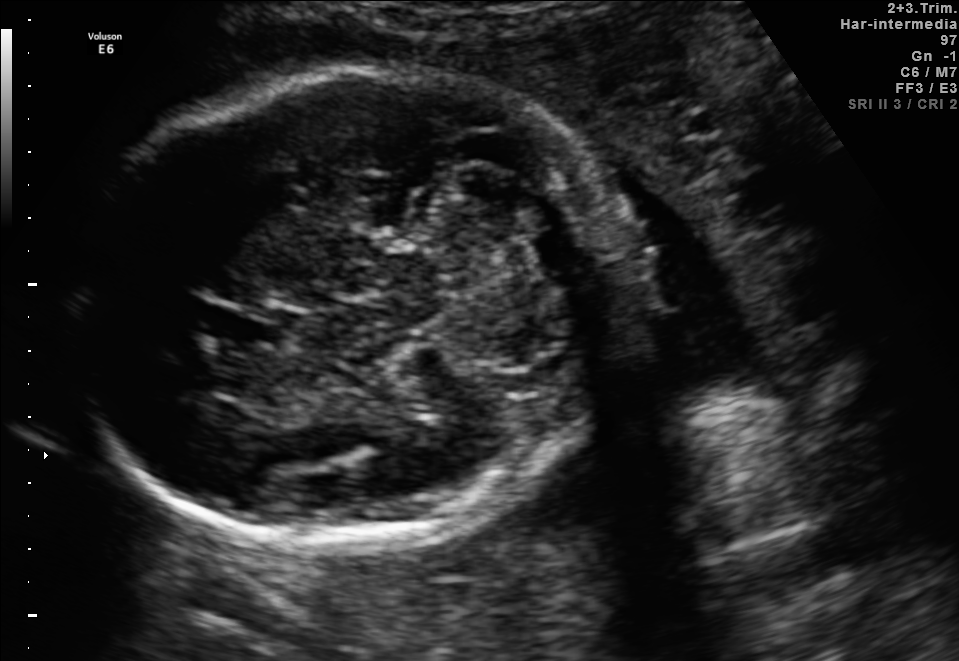
Fetal brain, trans-cerebellum plane. Where is the fetal head?

Head bounding box: [76,68,625,543]